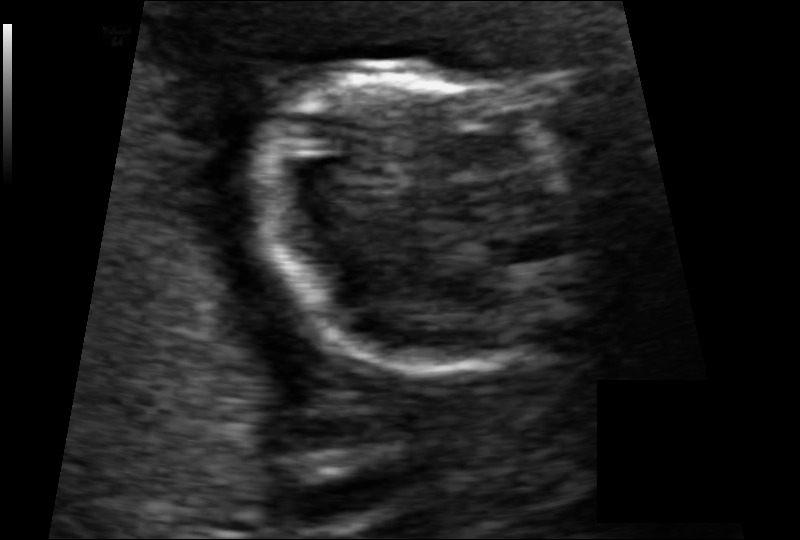
From this fetal ultrasound, estimate the head circumference (image width 62.3 mm).

Head circumference: 80.7 mm.